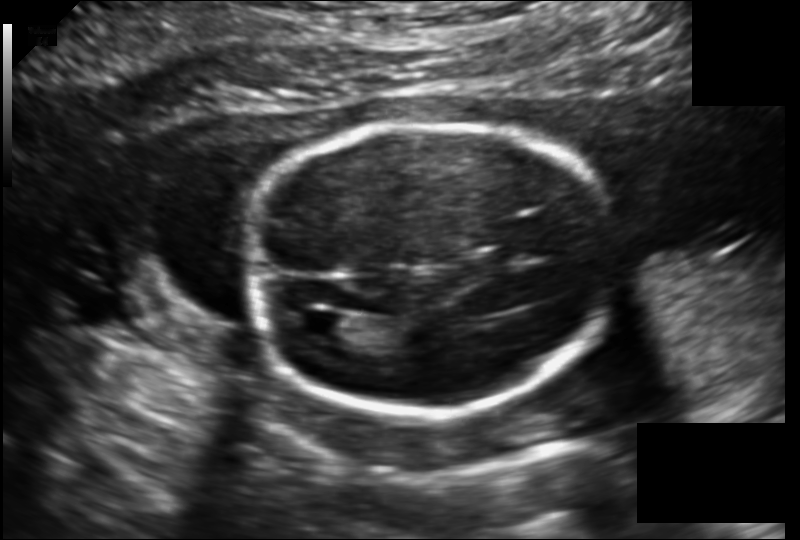
In this fetal head ultrasound, give bounding boxes for the head outline, cavum septum pellucidum (CSP), and lateral ventricle (LV), where visible. Image width: 119.0 mm.

Head: [252,123,613,413]
Lateral ventricle: [297,308,351,344]